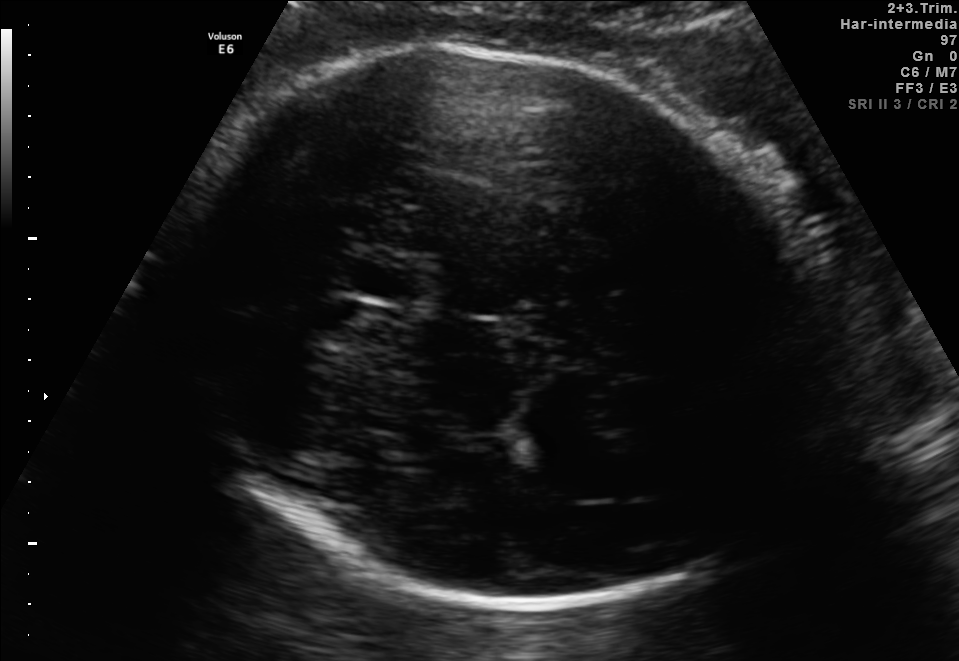
Fetal brain, trans-thalamic plane. Where is the fetal head?

Head bounding box: [179,46,818,609]